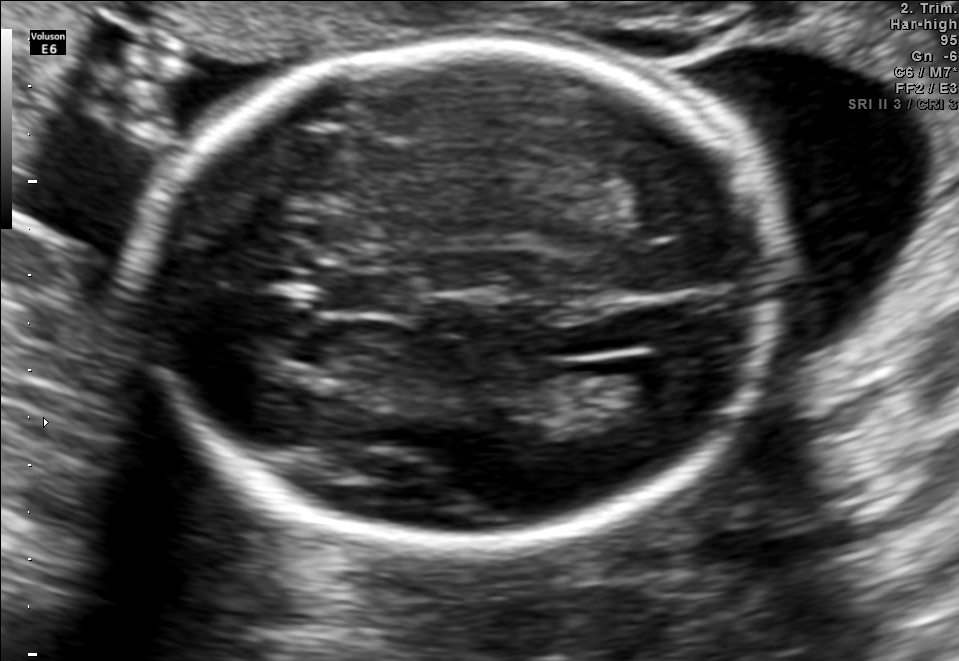
In this fetal brain, trans-ventricular plane, give the bounding box of the lateral ventricle.

[618,355,708,414]